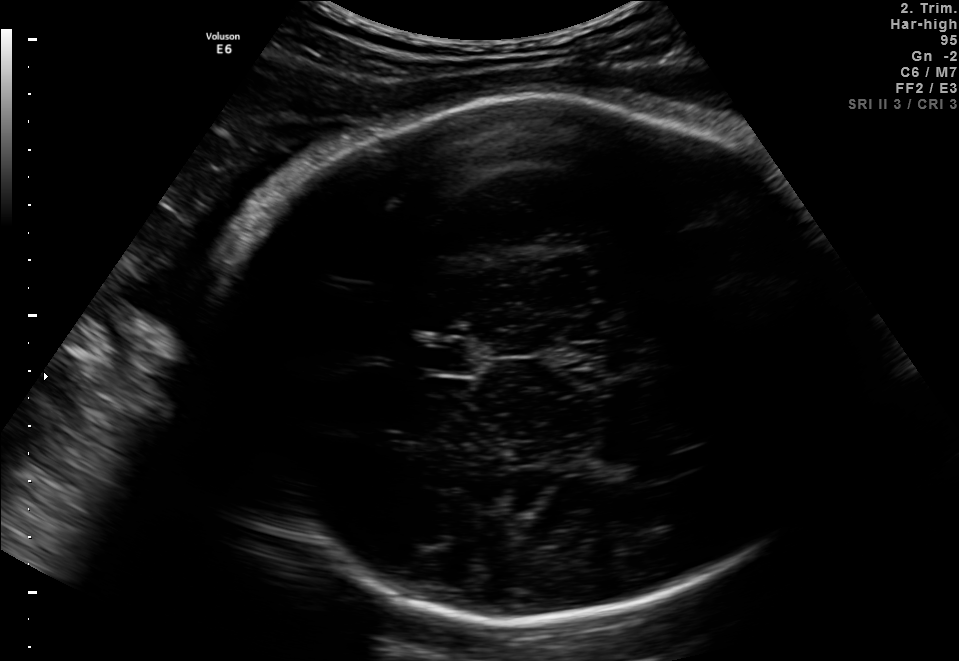
Fetal brain, trans-thalamic plane. Locate the fetal head.

Head: [204,92,851,615]